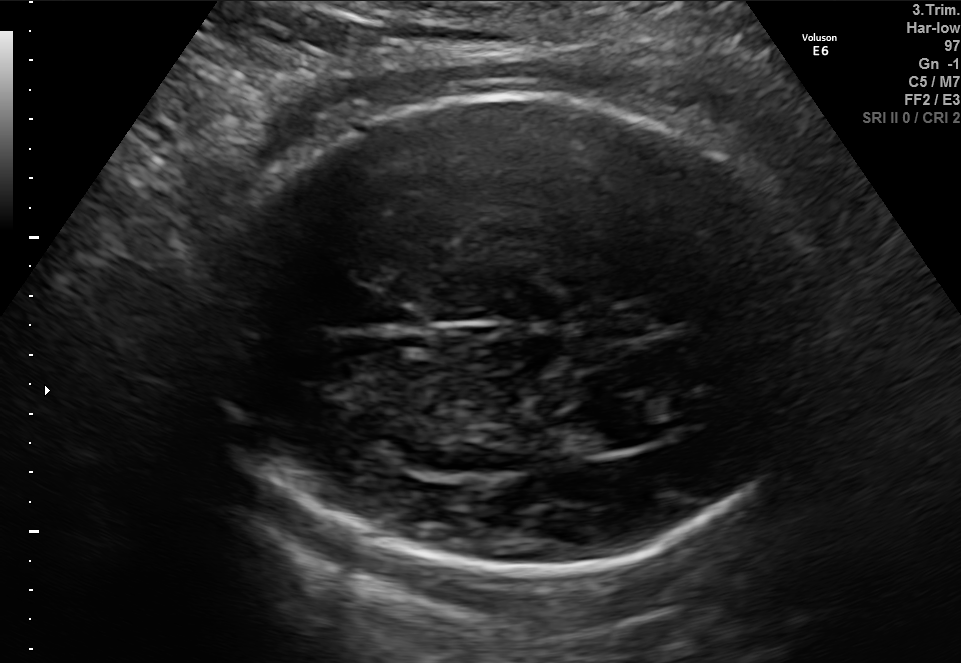
Fetal brain, trans-thalamic plane. Locate the fetal head and, if visible, the cavum septum pellucidum (CSP) and lateral ventricle (LV). Give bounding boxes as [x1,y1,x2,y2].

Head: [203,95,832,576]
Lateral ventricle: [551,404,637,462]